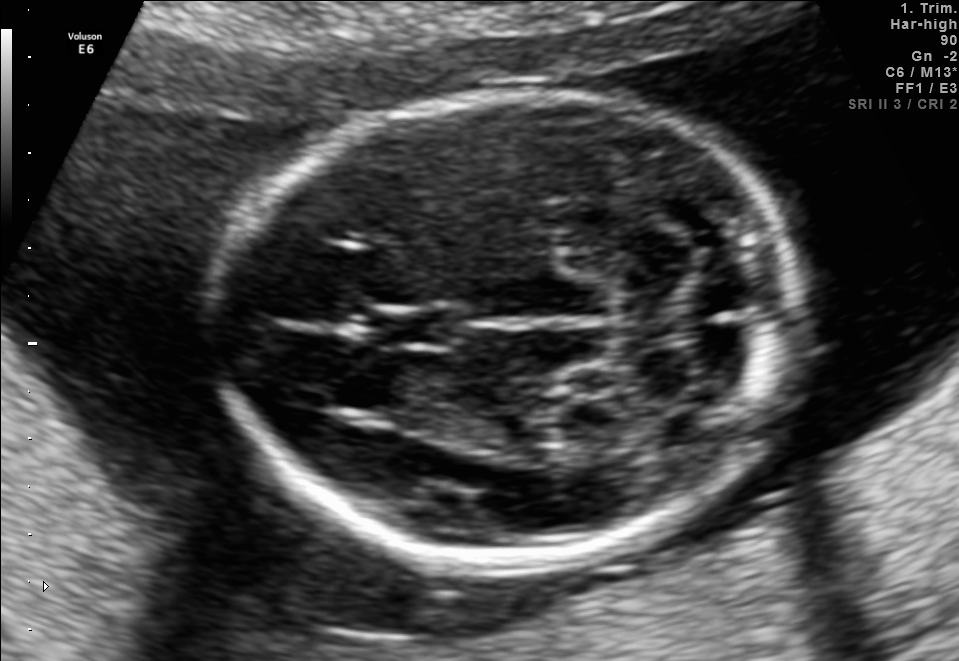
Fetal brain, trans-cerebellum plane. Where is the cavum septum pellucidum?

CSP bounding box: [378,307,462,348]